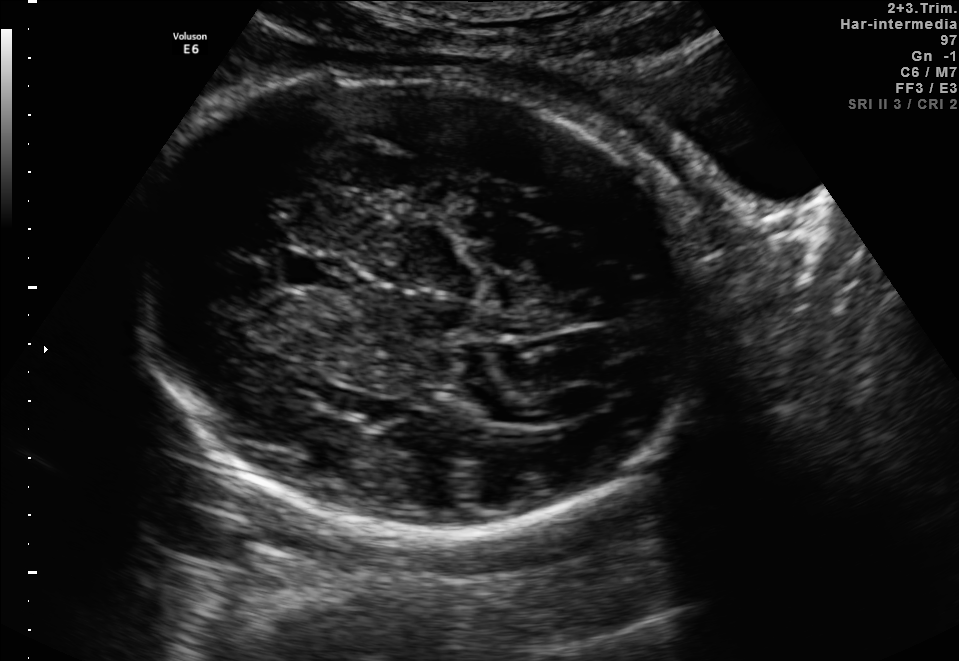
In this fetal brain, trans-thalamic plane, give the bounding box of the lateral ventricle.

[544,375,613,426]